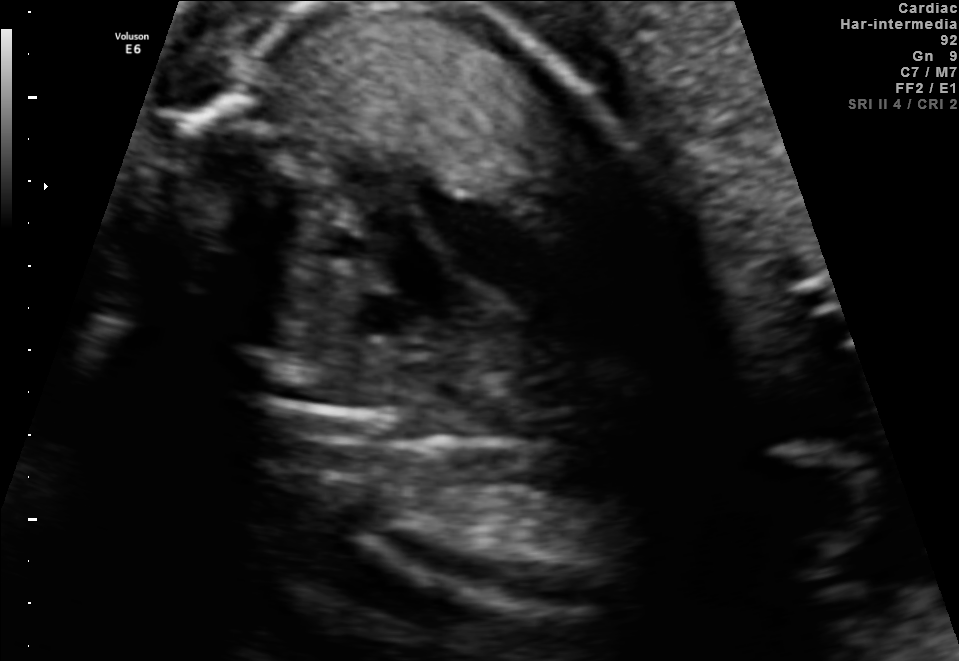
Identify the standard plane in this ultrasound image: fetal abdomen, fetal brain, fetal femur, fetal thorax, maternal cervix, or other. If it's fetal brain and one of the three standard brain planes (trans-thalamic, trans-cerebellum, trans-ventricular), name which.

Other